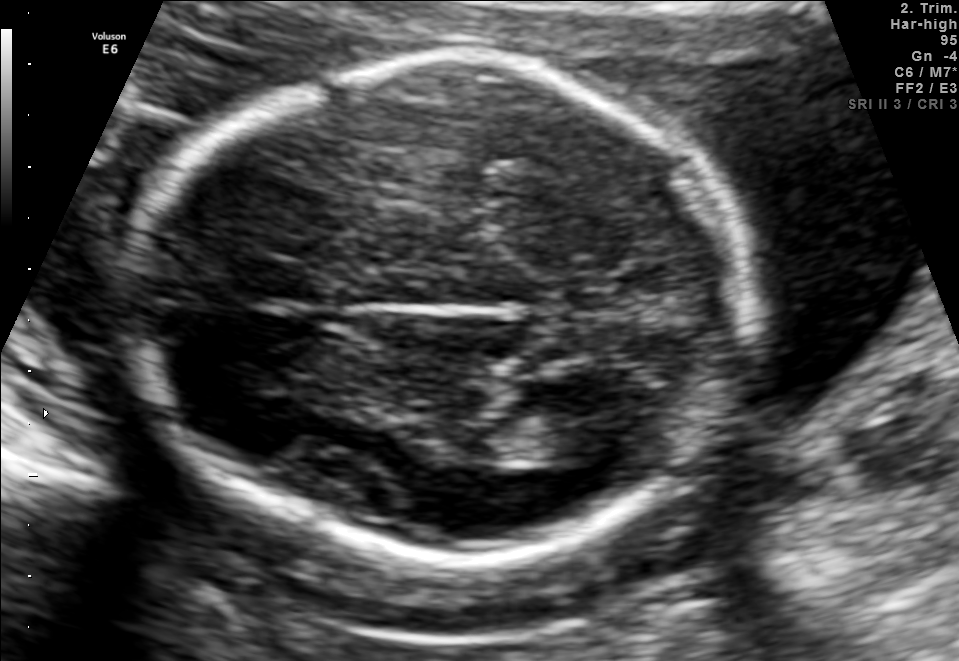
In this fetal brain, trans-thalamic plane, give the bounding box of the fetal head.

[126,64,757,561]